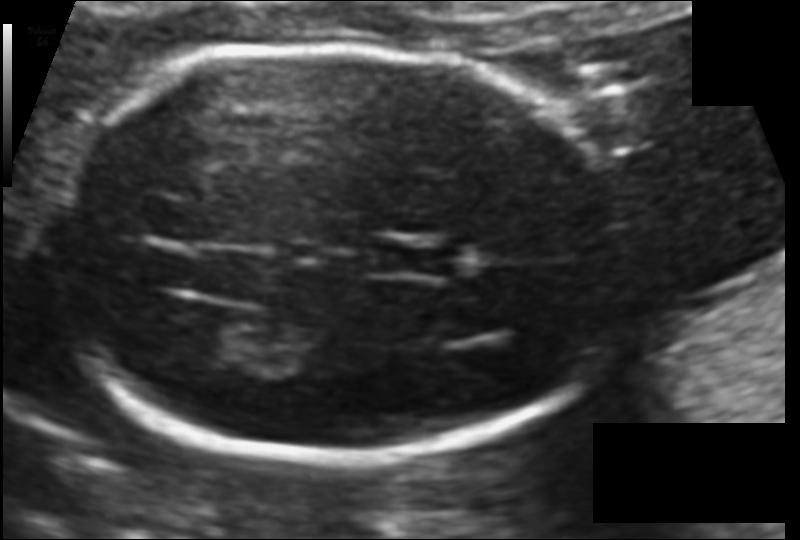
Fetal head ultrasound. Image width: 78.8 mm. Give [x1,y1,x2,y2] bounding boxes for each visible structure among: fetal head, CSP, LV.

Head: [52,43,625,459]
CSP: [383,242,456,278]
Lateral ventricle: [165,307,254,367]